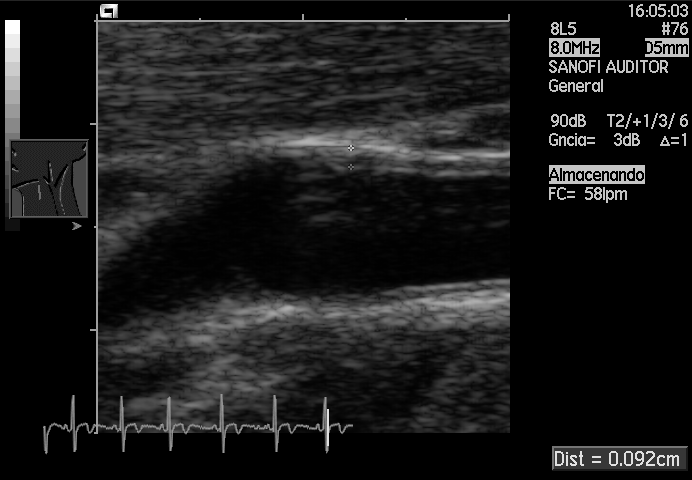
This is a 2D ultrasound frame. Does it show fetal abdomen, fetal brain, fetal femur, fetal thorax, maternal cervix, or other? If it's fetal brain and one of the three standard brain planes (trans-thalamic, trans-cerebellum, trans-ventricular), name which.

Other